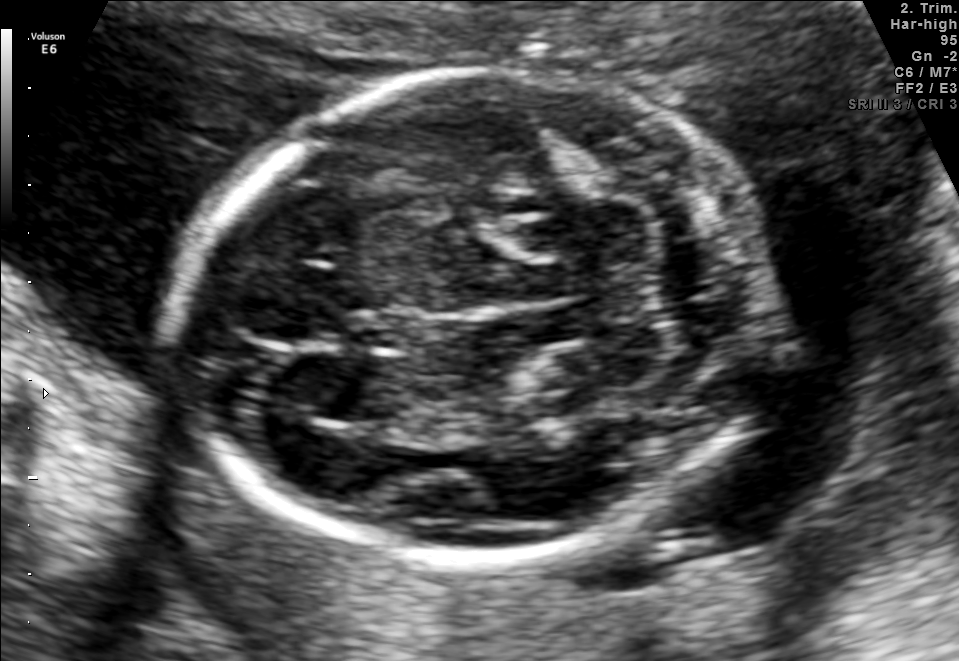
In this fetal brain, trans-cerebellum plane, give the bounding box of the fetal head.

[178,70,761,571]